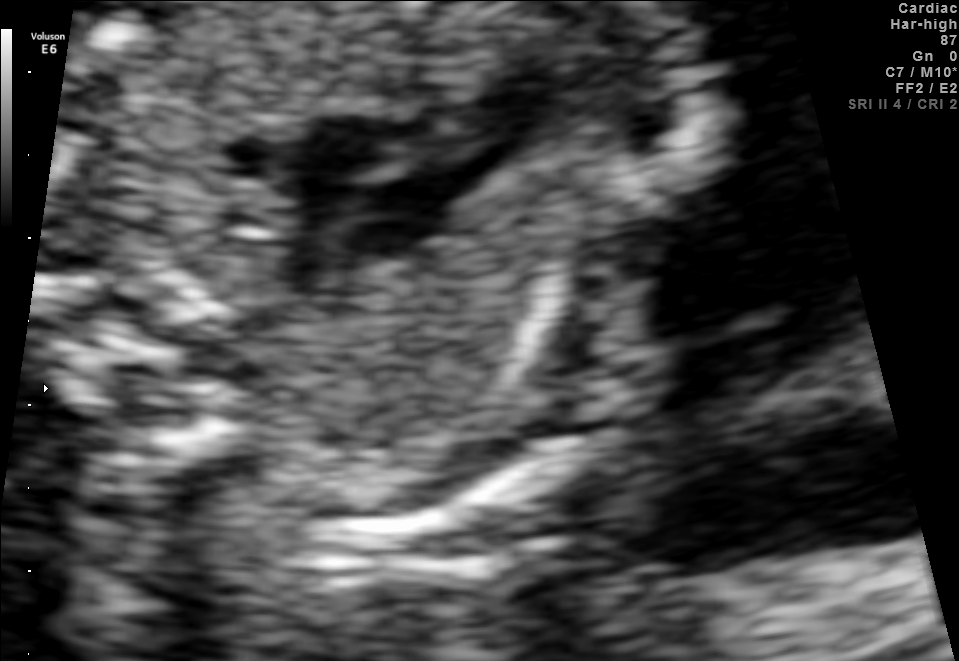
Identify the standard plane in this ultrasound image: fetal abdomen, fetal brain, fetal femur, fetal thorax, maternal cervix, or other. If it's fetal brain and one of the three standard brain planes (trans-thalamic, trans-cerebellum, trans-ventricular), name which.

Other